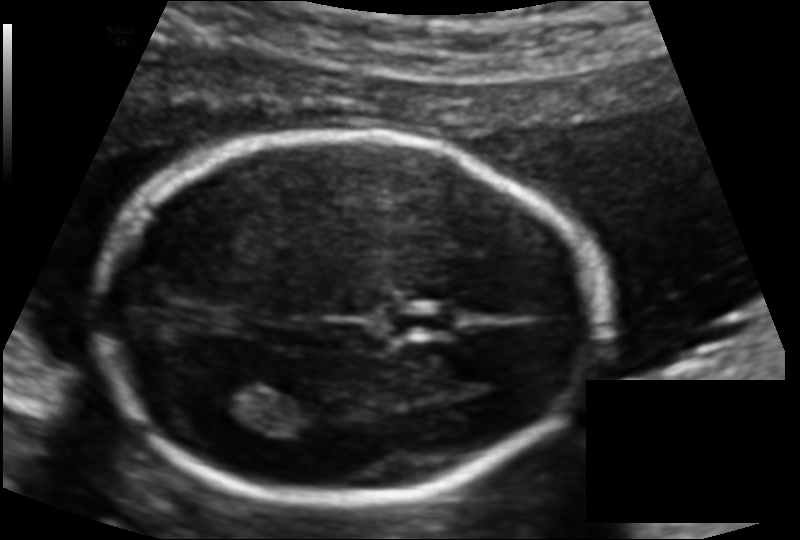
Fetal head ultrasound. Image width: 91.6 mm. Where is the fetal head?

Head bounding box: [101,135,602,500]